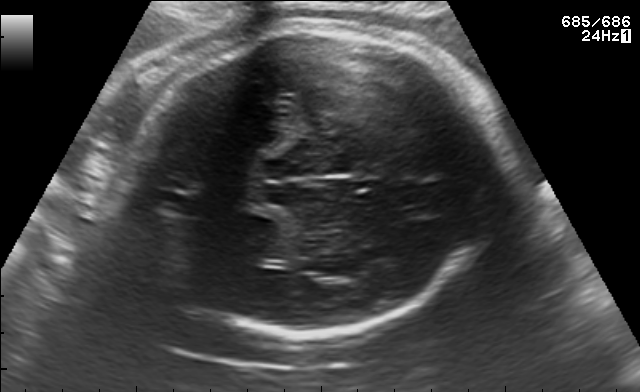
Fetal brain, trans-thalamic plane. Locate the fetal head.

Head: [128,24,501,334]